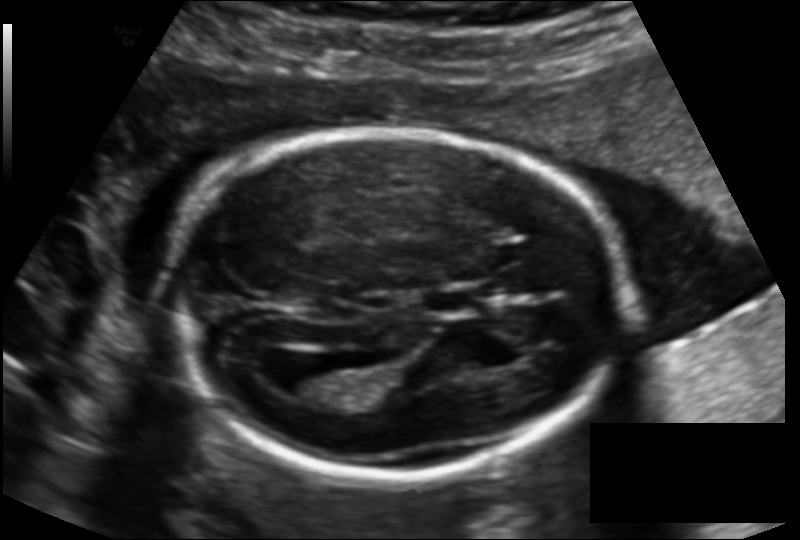
Estimate the fetal head circumference from this 2D ultrasound.

Head circumference: 181.4 mm (image width 109.0 mm).